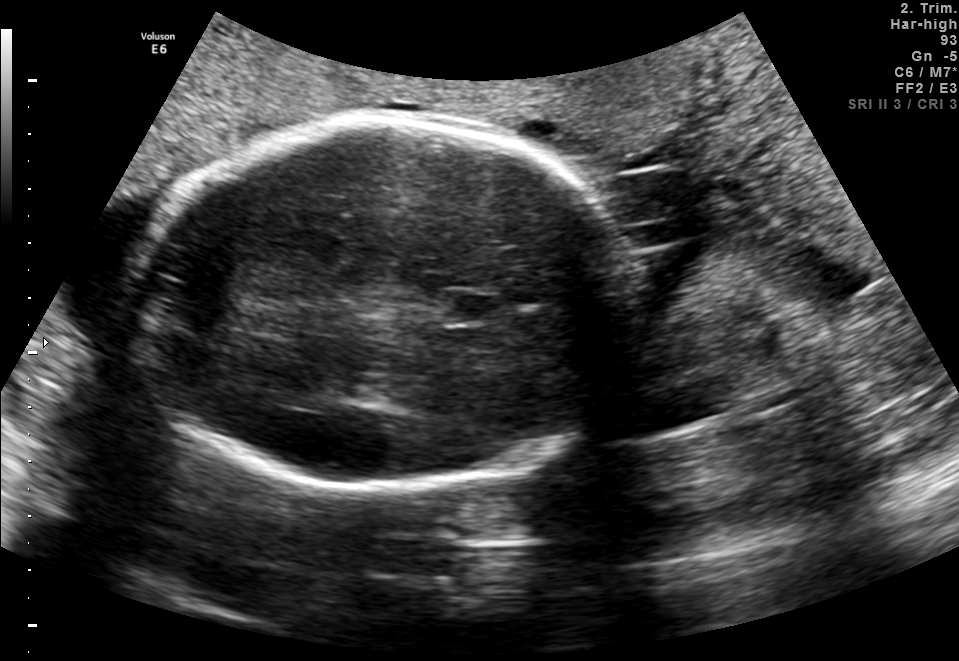
Fetal brain, trans-thalamic plane. Locate the fetal head and, if visible, the cavum septum pellucidum (CSP) and lateral ventricle (LV). Give bounding boxes as [x1,y1,x2,y2].

Head: [129,119,628,484]
CSP: [444,295,498,322]